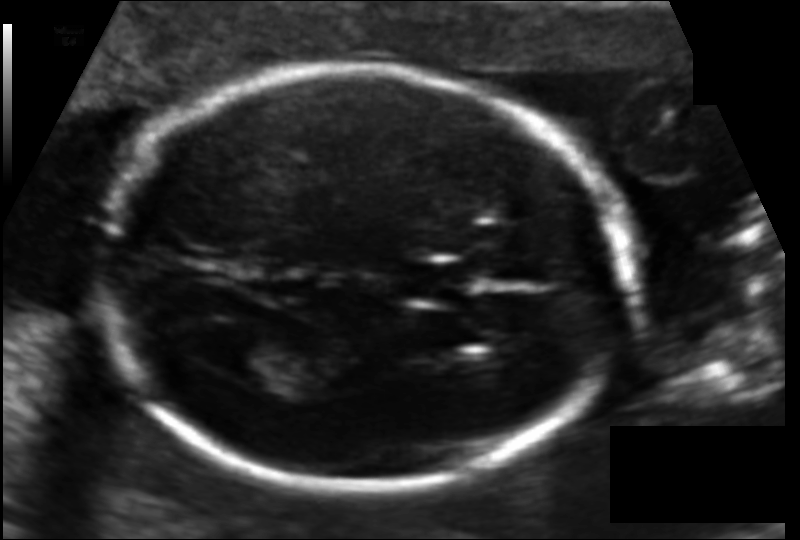
What is the fetal head circumference? Image width is 91.0 mm.

175.0 mm